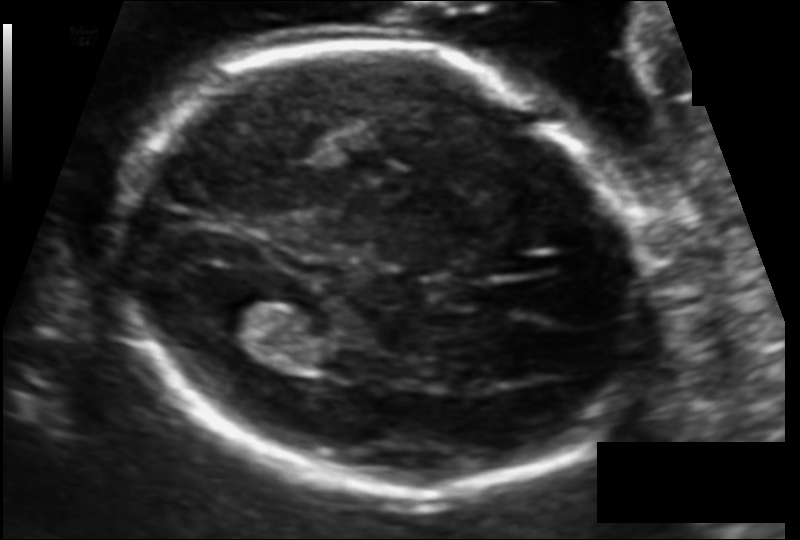
Fetal head ultrasound. Image width: 92.8 mm. Locate the lateral ventricle.

Lateral ventricle: [199,274,292,351]